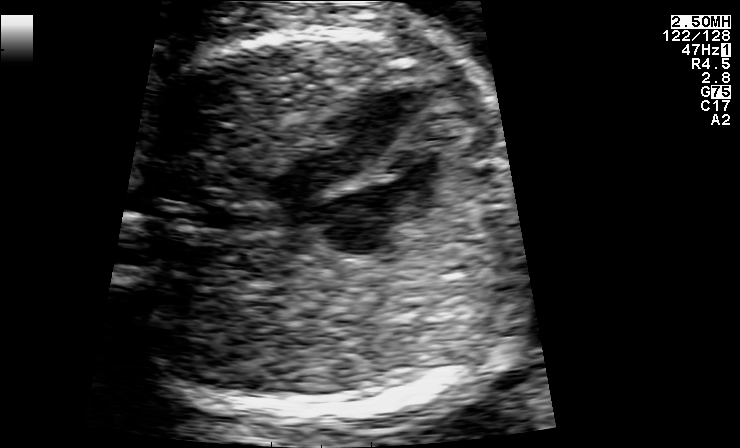
Identify the standard plane in this ultrasound image: fetal abdomen, fetal brain, fetal femur, fetal thorax, maternal cervix, or other. If it's fetal brain and one of the three standard brain planes (trans-thalamic, trans-cerebellum, trans-ventricular), name which.

Fetal thorax